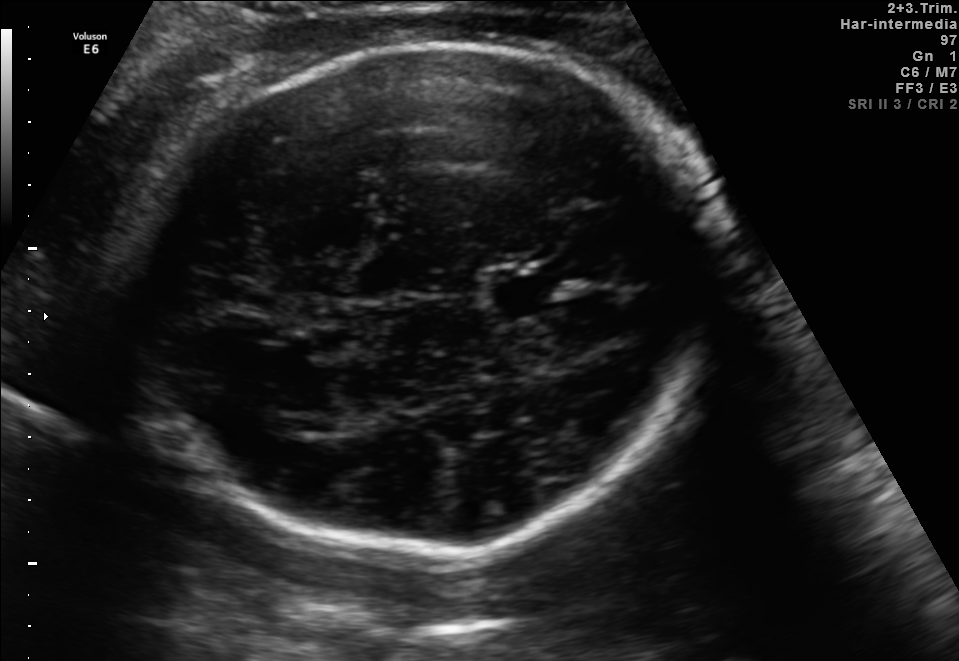
Fetal brain, trans-thalamic plane. Locate the fetal head and, if visible, the cavum septum pellucidum (CSP) and lateral ventricle (LV). Give bounding boxes as [x1,y1,x2,y2].

Head: [122,46,715,555]
CSP: [485,267,562,319]